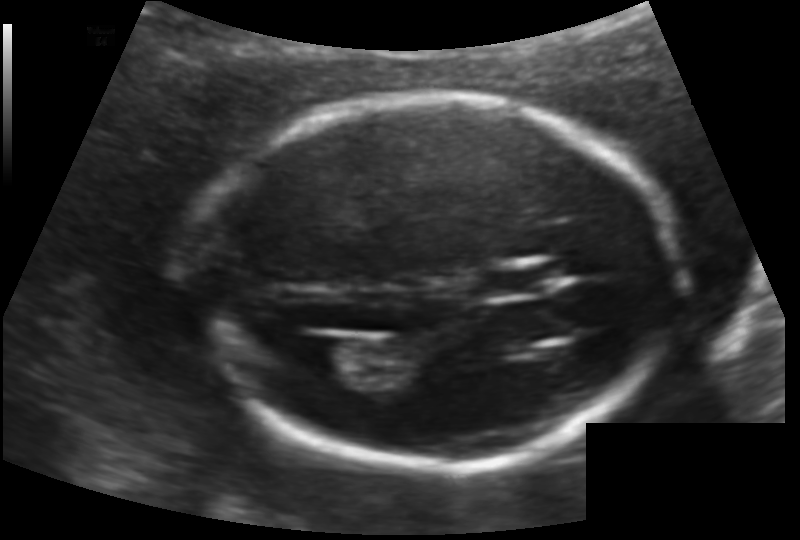
Fetal head ultrasound. Image width: 99.5 mm. Locate the lateral ventricle.

Lateral ventricle: [300,332,358,378]